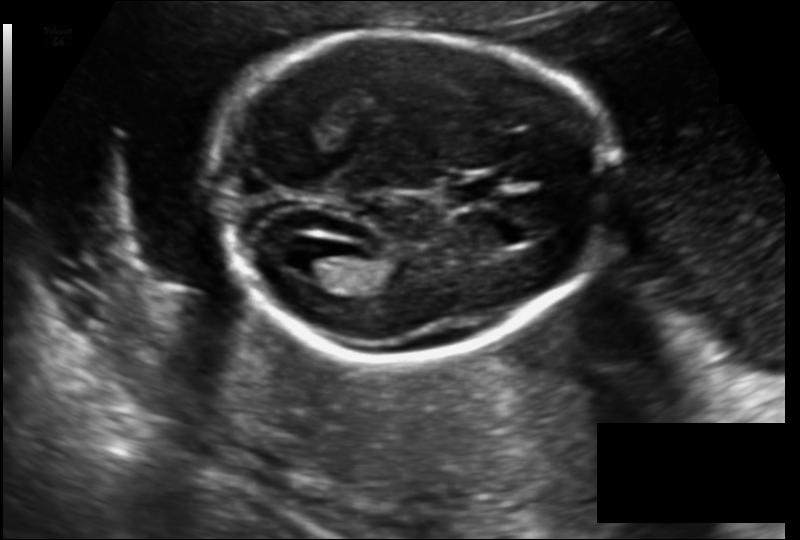
What is the fetal head circumference? Image width is 113.3 mm.

168.9 mm